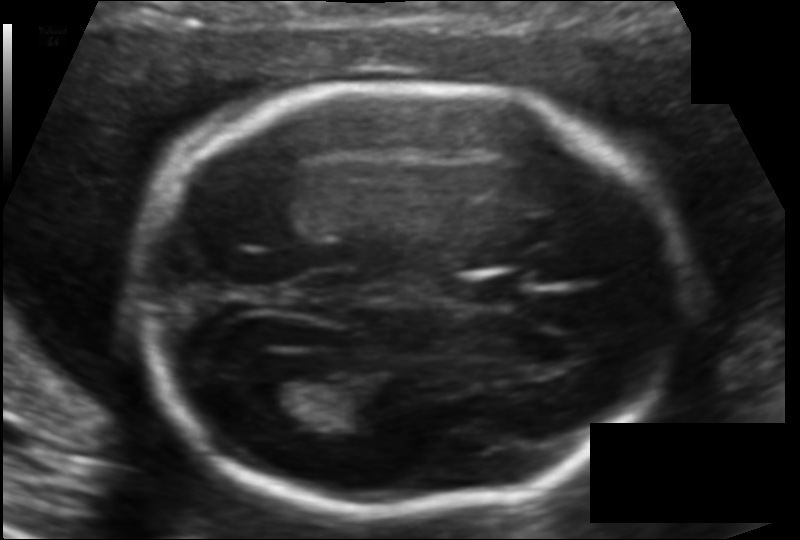
Estimate the fetal head circumference from this 2D ultrasound.

Head circumference: 186.6 mm (image width 94.1 mm).